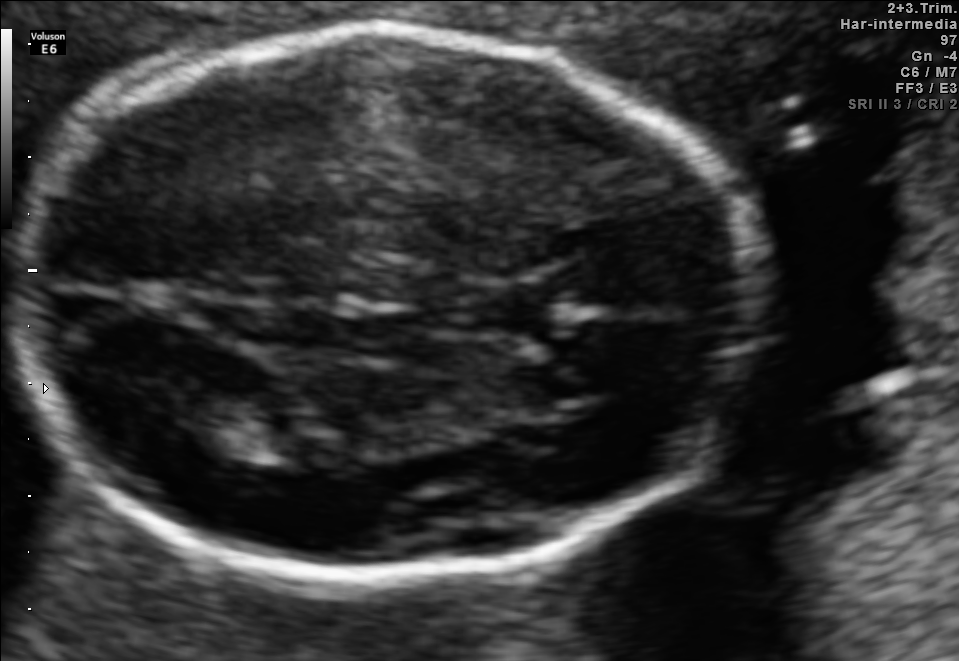
Fetal brain, trans-thalamic plane. Locate the cavum septum pellucidum.

CSP: [476,287,552,334]